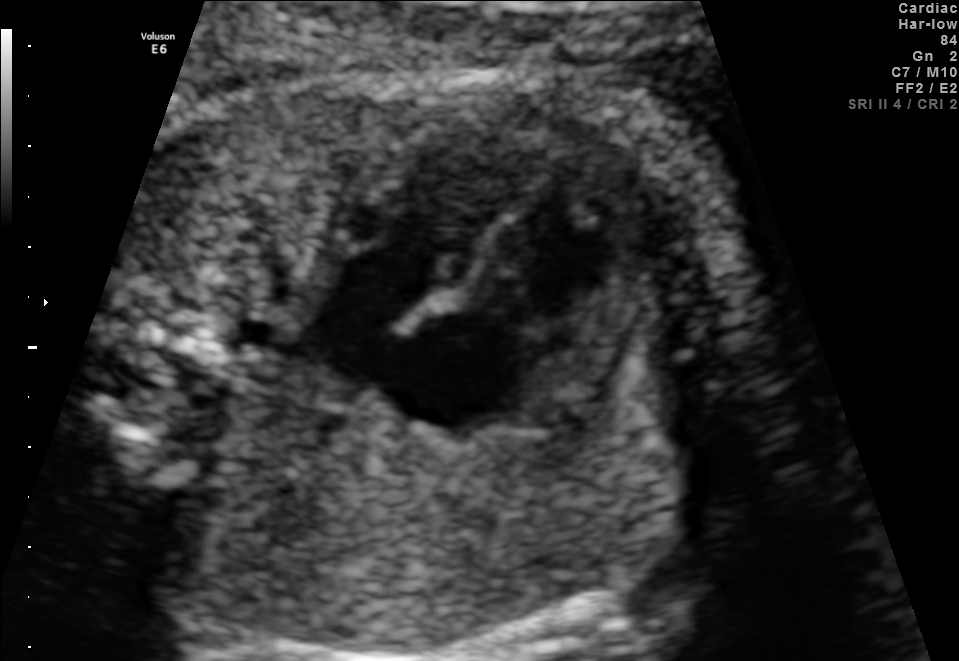
Which standard ultrasound plane is shown: fetal abdomen, fetal brain, fetal femur, fetal thorax, maternal cervix, or other? If it's fetal brain and one of the three standard brain planes (trans-thalamic, trans-cerebellum, trans-ventricular), name which.

Fetal thorax